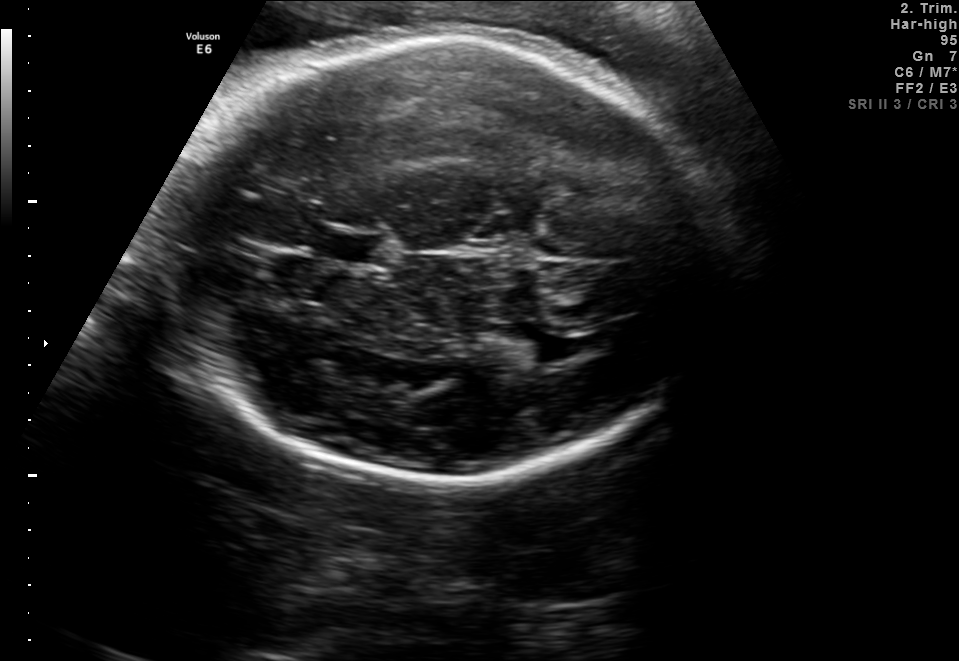
Fetal brain, trans-thalamic plane. Give [x1,y1,x2,y2] bounding boxes for each visible structure among: fetal head, CSP, LV.

Head: [171,37,728,482]
CSP: [323,228,381,265]
Lateral ventricle: [496,330,561,365]